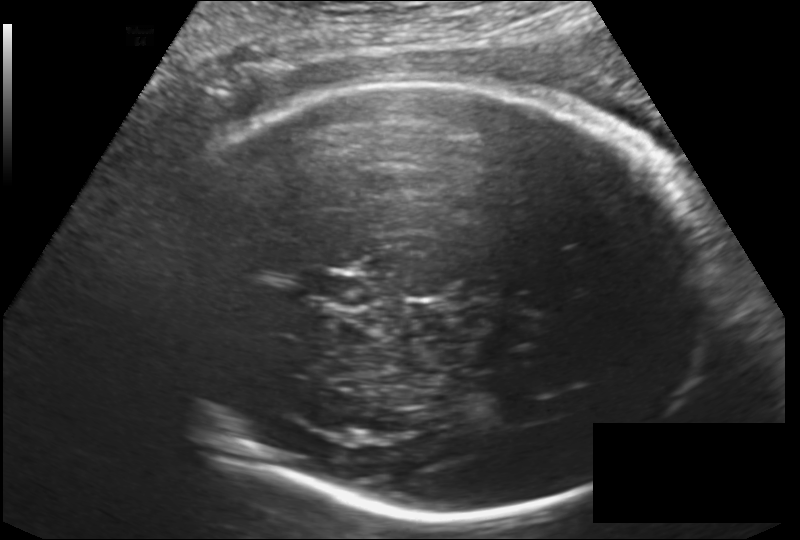
Fetal head ultrasound. Image width: 145.9 mm. Where is the fetal head?

Head bounding box: [156,80,702,519]